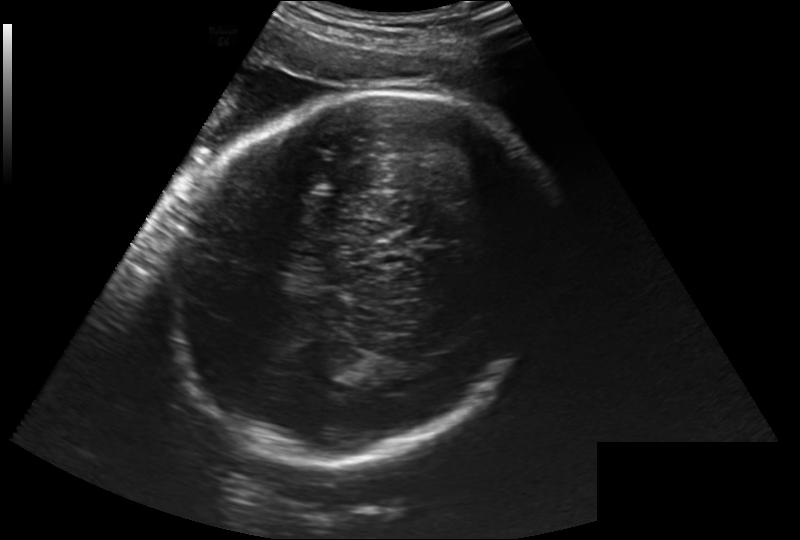
Measure the fetal head circumference shown in this ultrasound image. Image width: 208.2 mm.

Head circumference: 321.3 mm.